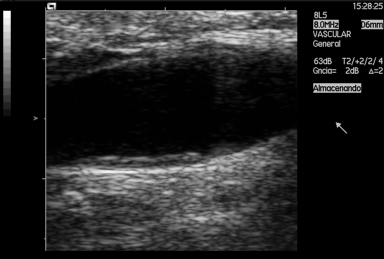
Identify the standard plane in this ultrasound image: fetal abdomen, fetal brain, fetal femur, fetal thorax, maternal cervix, or other. If it's fetal brain and one of the three standard brain planes (trans-thalamic, trans-cerebellum, trans-ventricular), name which.

Other